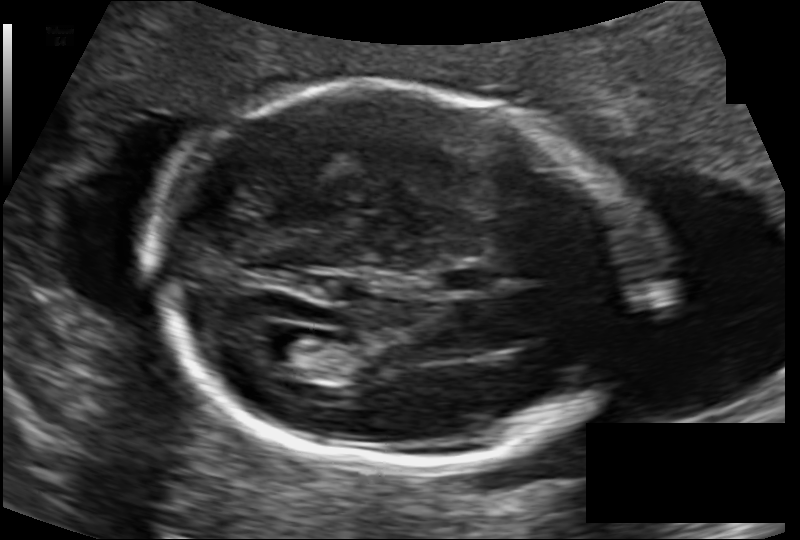
Fetal head ultrasound. Image width: 95.8 mm. Locate the fetal head.

Head: [147,89,647,467]